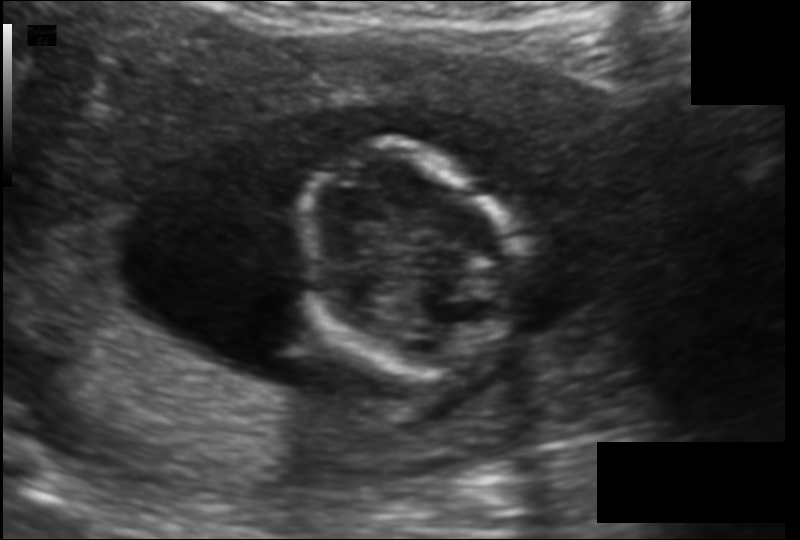
Estimate the fetal head circumference from this 2D ultrasound. Image width: 103.9 mm.

Head circumference: 98.7 mm.